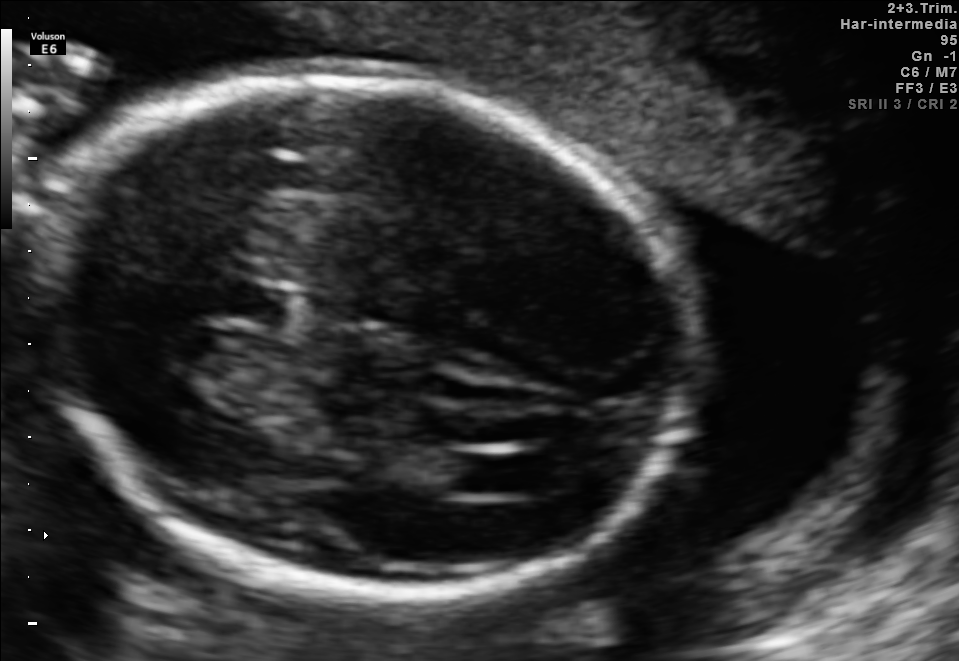
In this fetal brain, trans-ventricular plane, give the bounding box of the lateral ventricle.

[451,455,514,493]